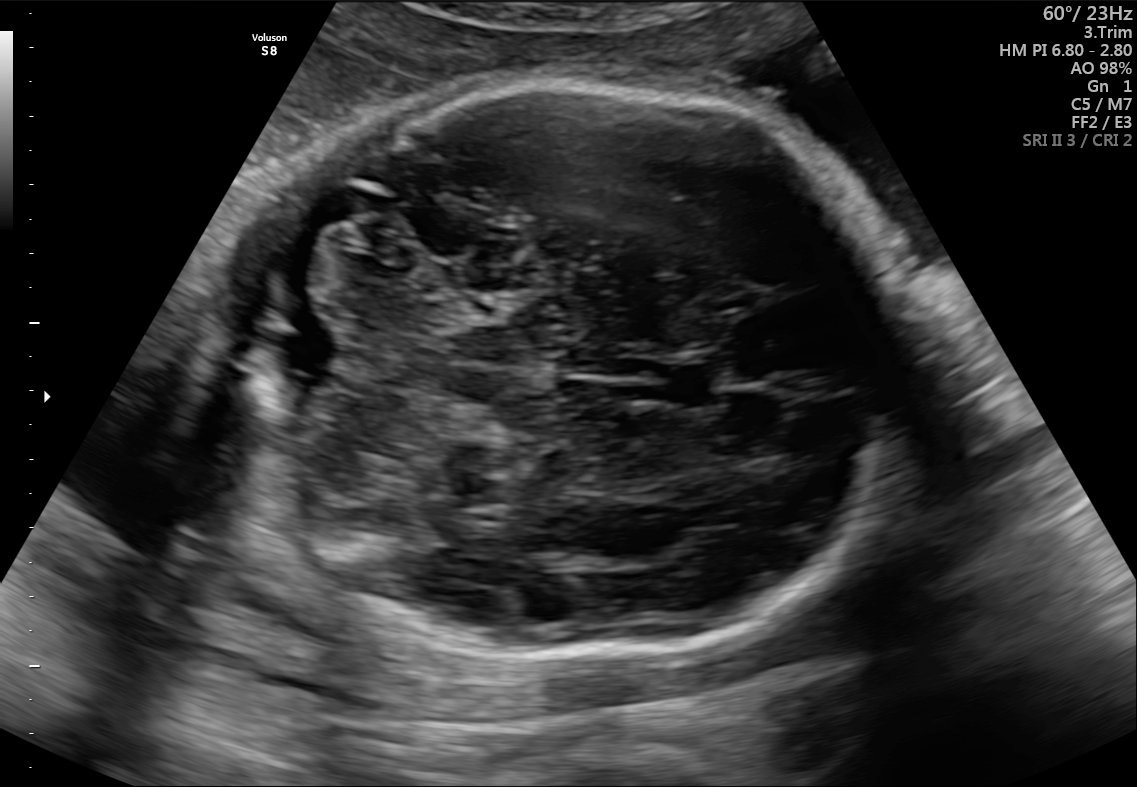
Classify this ultrasound image as one of these — fetal abdomen, fetal brain, fetal femur, fetal thorax, maternal cervix, or other. If it's fetal brain and one of the three standard brain planes (trans-thalamic, trans-cerebellum, trans-ventricular), name which.

Fetal brain (trans-cerebellum plane)